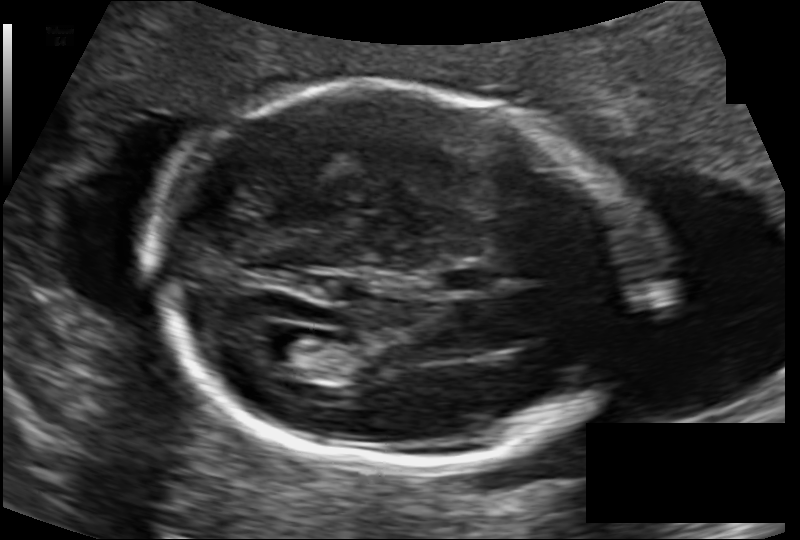
In this fetal head ultrasound, give the bounding box of the fetal head. Image width: 95.8 mm.

[147,89,647,467]